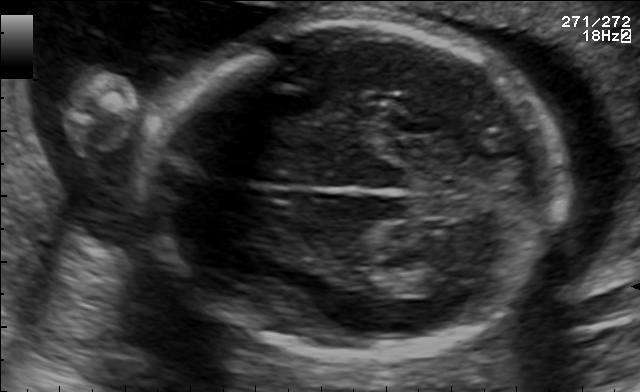
Fetal brain, trans-thalamic plane. Locate the fetal head.

Head: [145,24,559,358]